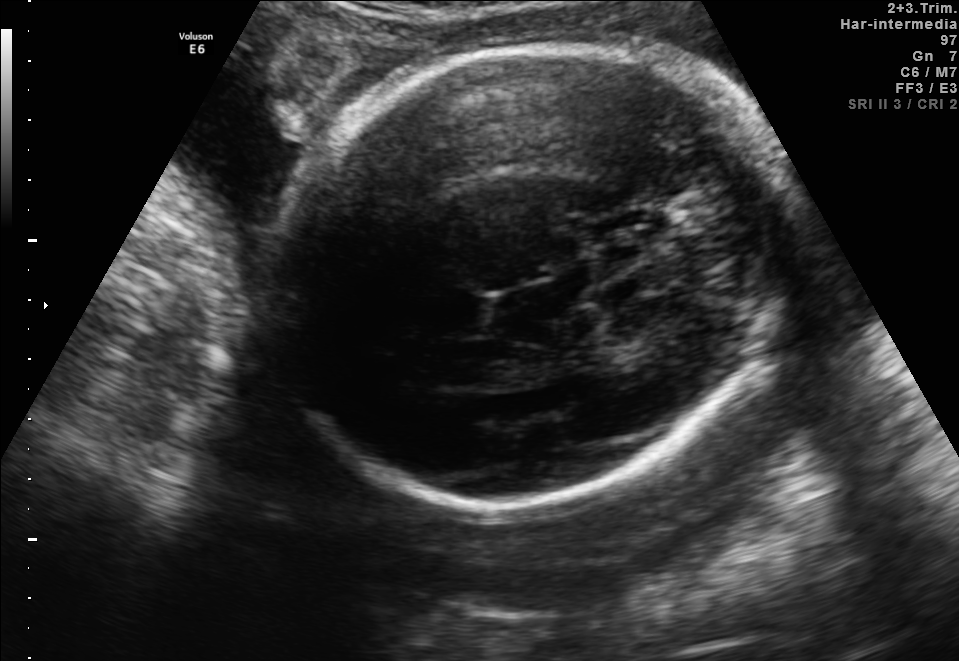
In this fetal brain, trans-thalamic plane, give bounding boxes for the head outline, cavum septum pellucidum (CSP), and lateral ventricle (LV), where visible.

Head: [266,43,787,510]